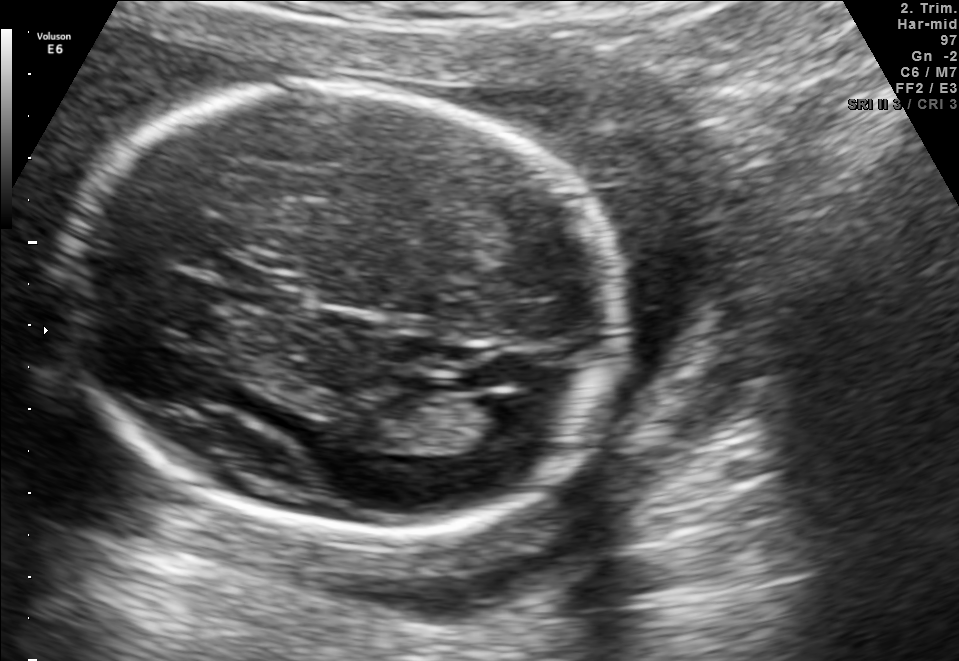
In this fetal brain, trans-ventricular plane, give the bounding box of the lateral ventricle.

[478,388,558,443]